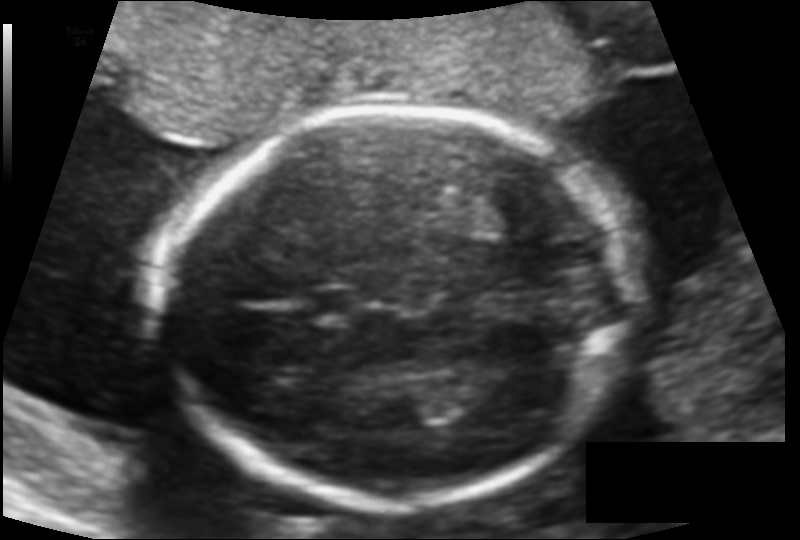
Fetal head ultrasound. Image width: 97.0 mm. Locate the cavum septum pellucidum.

CSP: [307,285,363,324]